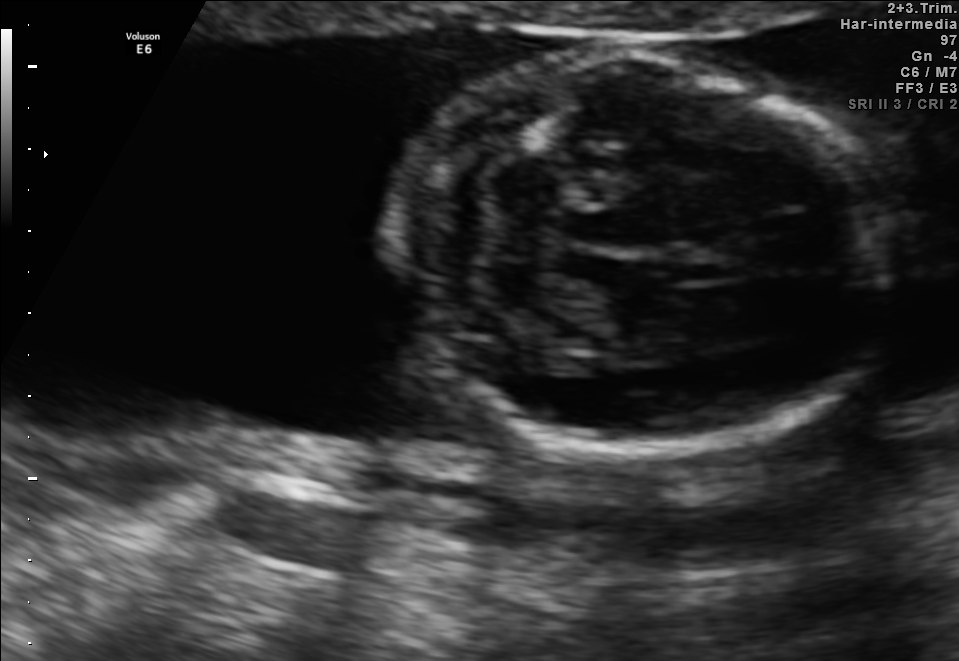
Fetal brain, trans-cerebellum plane. Locate the fetal head and, if visible, the cavum septum pellucidum (CSP) and lateral ventricle (LV). Give bounding boxes as [x1,y1,x2,y2].

Head: [393,51,892,458]